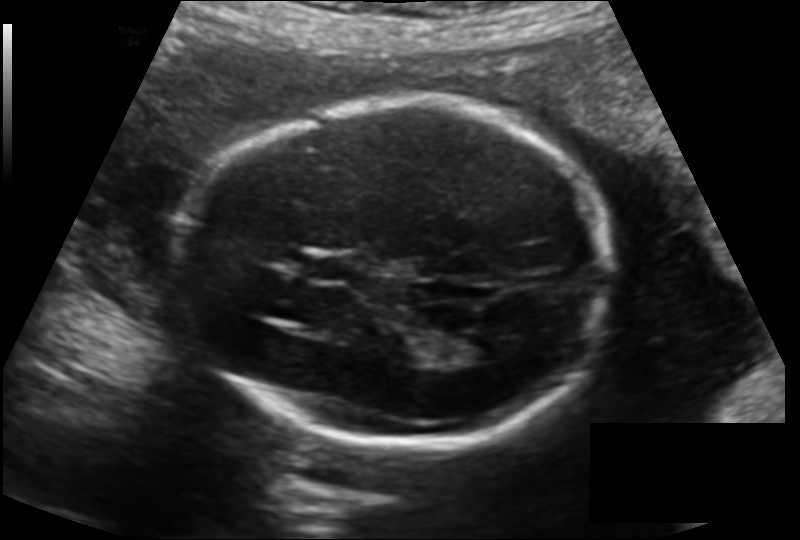
Fetal head ultrasound. Image width: 115.3 mm. Where is the lateral ventricle?

Lateral ventricle bounding box: [446,329,504,366]